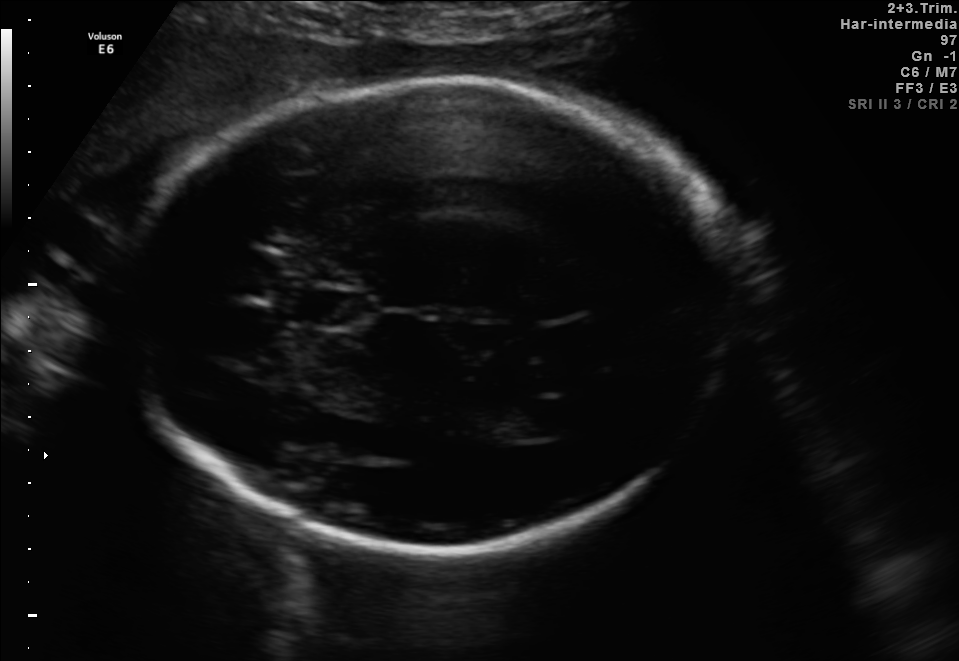
This is a 2D ultrasound frame. Does it show fetal abdomen, fetal brain, fetal femur, fetal thorax, maternal cervix, or other? If it's fetal brain and one of the three standard brain planes (trans-thalamic, trans-cerebellum, trans-ventricular), name which.

Fetal brain (trans-thalamic plane)